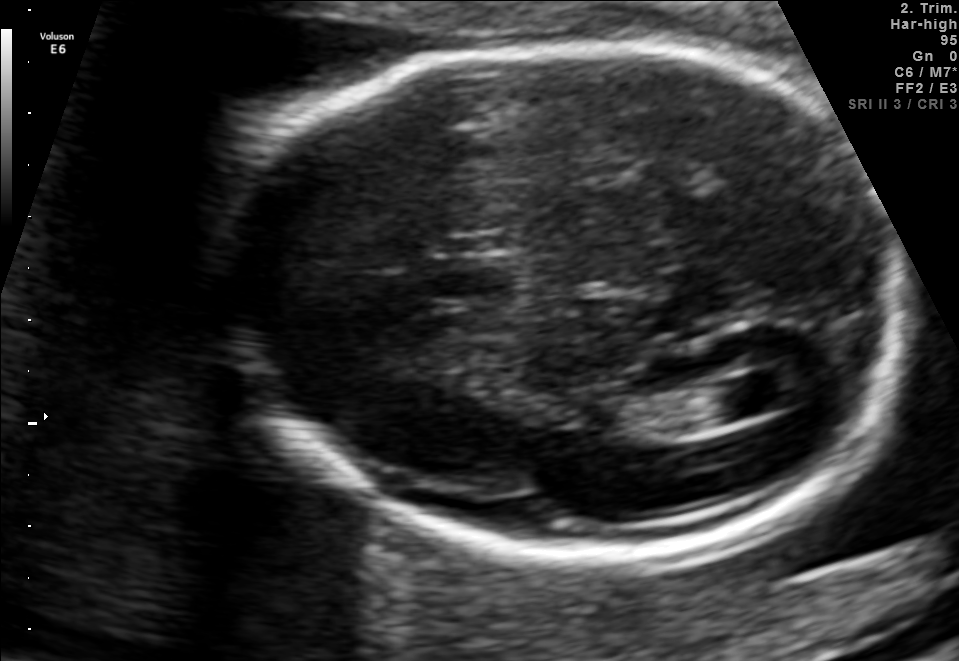
Fetal brain, trans-ventricular plane. Locate the cavum septum pellucidum.

CSP: [424,255,516,304]